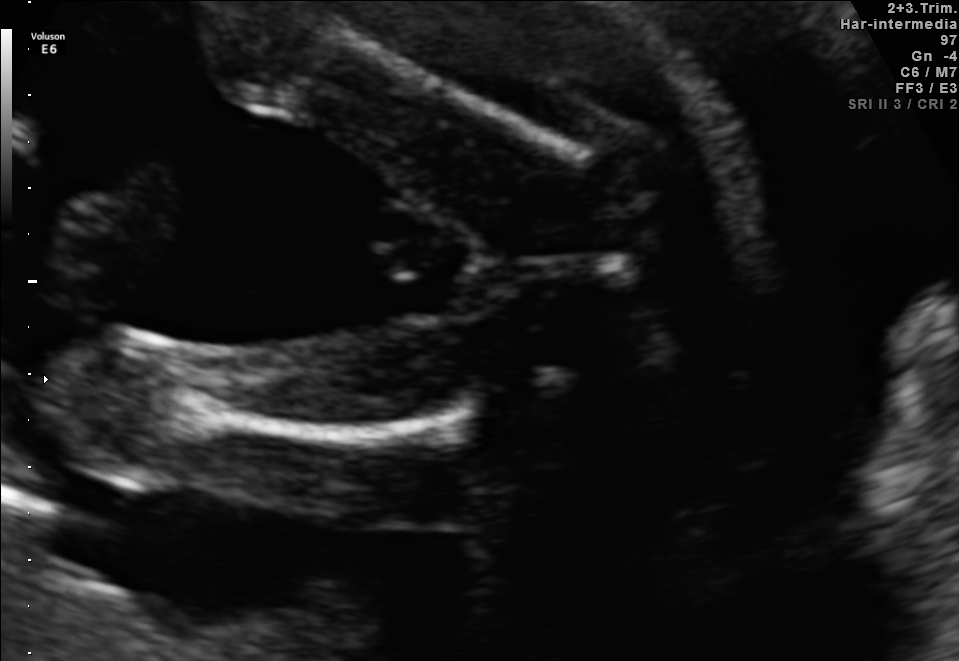
This is a 2D ultrasound frame. Does it show fetal abdomen, fetal brain, fetal femur, fetal thorax, maternal cervix, or other? If it's fetal brain and one of the three standard brain planes (trans-thalamic, trans-cerebellum, trans-ventricular), name which.

Fetal femur